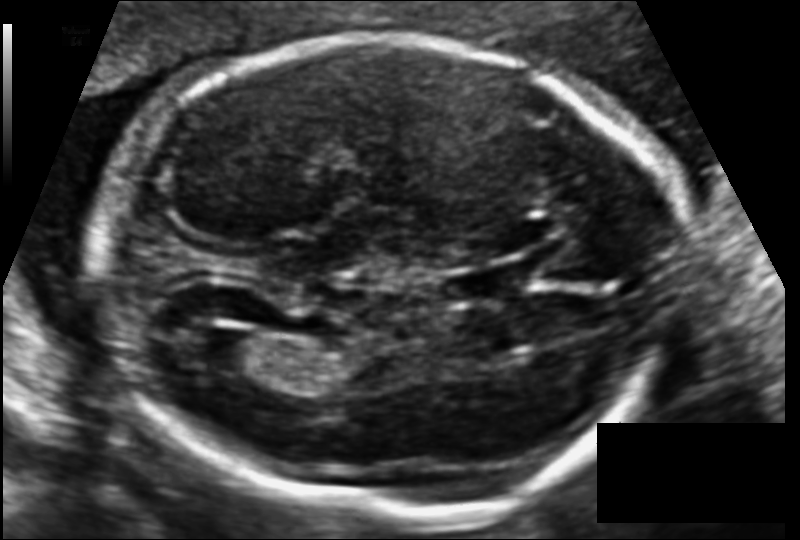
Fetal head ultrasound. Image width: 92.7 mm. Where is the cavum septum pellucidum?

CSP bounding box: [434,261,523,313]